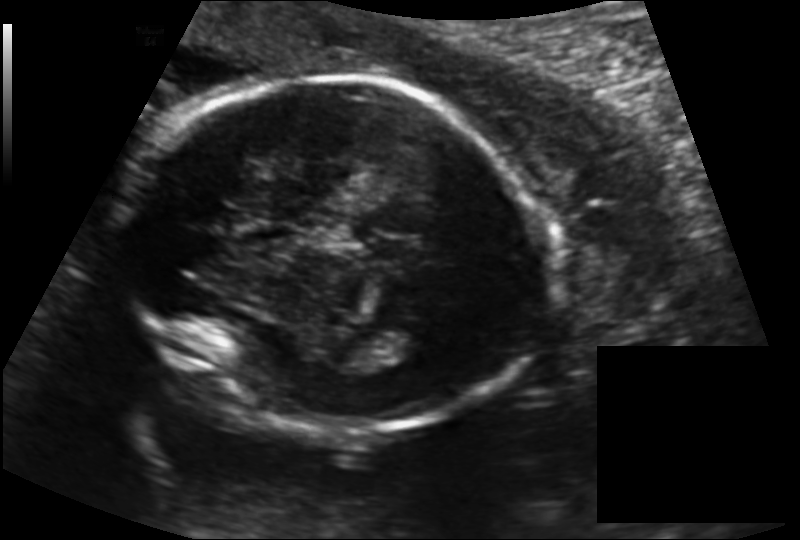
What is the fetal head circumference? Image width is 116.1 mm.

187.2 mm